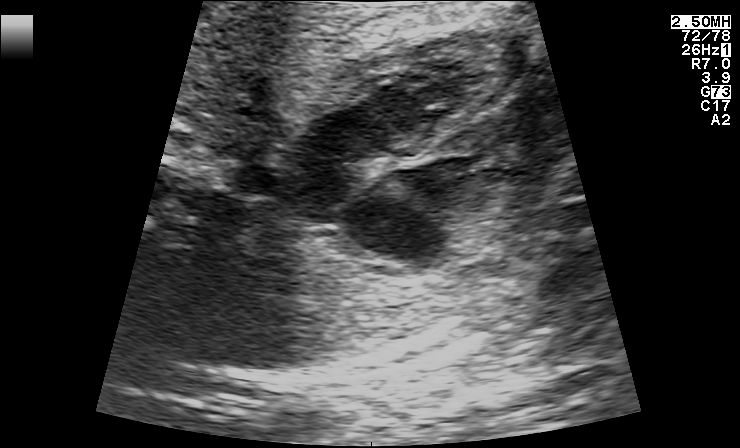
Which standard ultrasound plane is shown: fetal abdomen, fetal brain, fetal femur, fetal thorax, maternal cervix, or other? If it's fetal brain and one of the three standard brain planes (trans-thalamic, trans-cerebellum, trans-ventricular), name which.

Fetal thorax